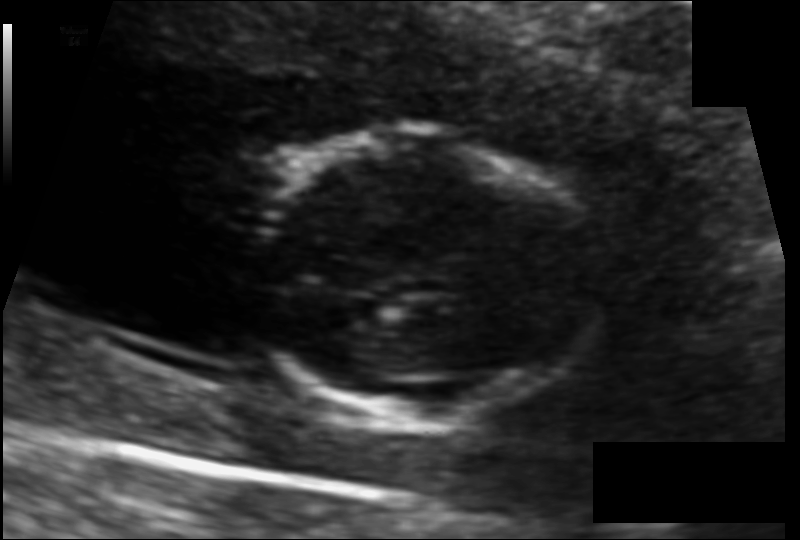
Fetal head ultrasound. Image width: 72.8 mm. Locate the fetal head.

Head: [249,138,606,418]